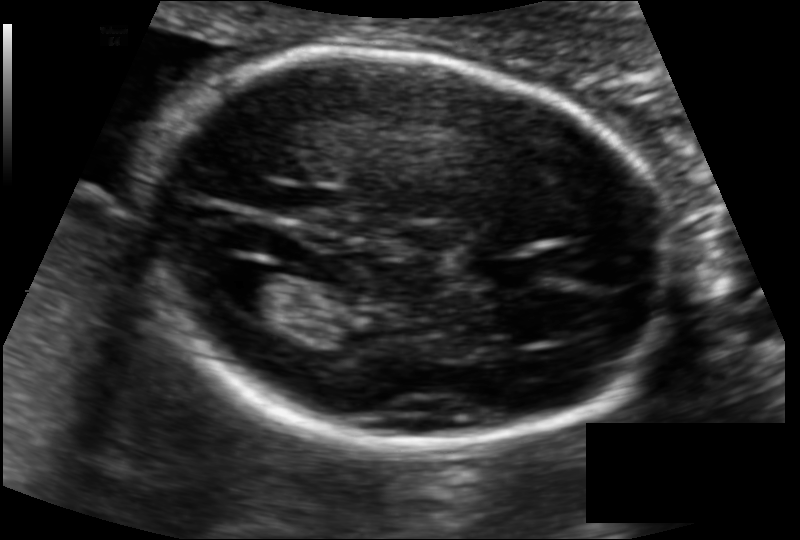
Measure the fetal head circumference shown in this ultrasound image. Image width: 88.0 mm.

Head circumference: 165.7 mm.